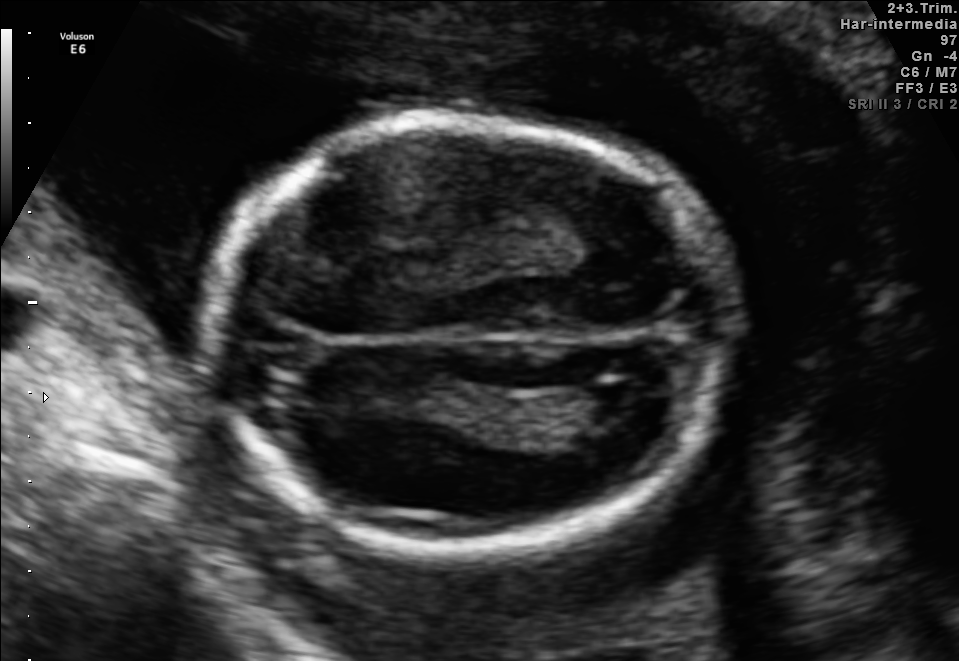
Fetal brain, trans-ventricular plane. Where is the lateral ventricle?

Lateral ventricle bounding box: [569,374,649,430]